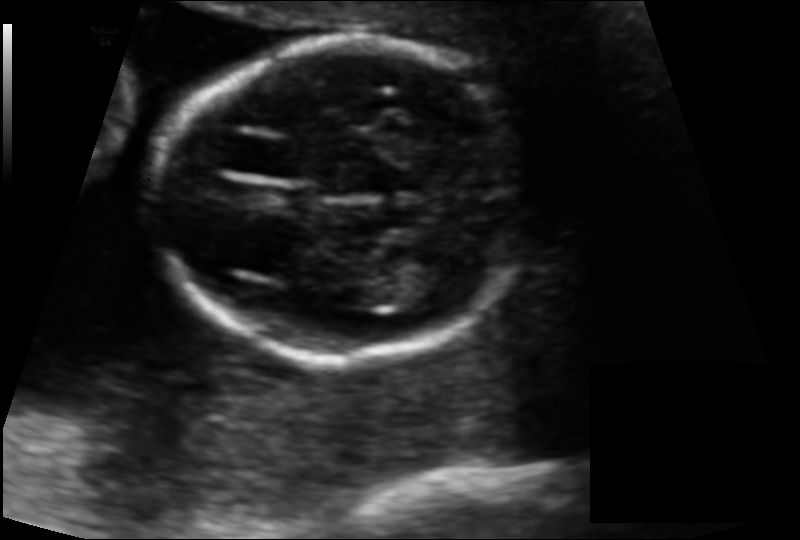
Fetal head ultrasound. Image width: 92.0 mm. Give [x1,y1,x2,y2] bounding boxes for each visible structure among: fetal head, CSP, LV.

Head: [153,43,525,359]